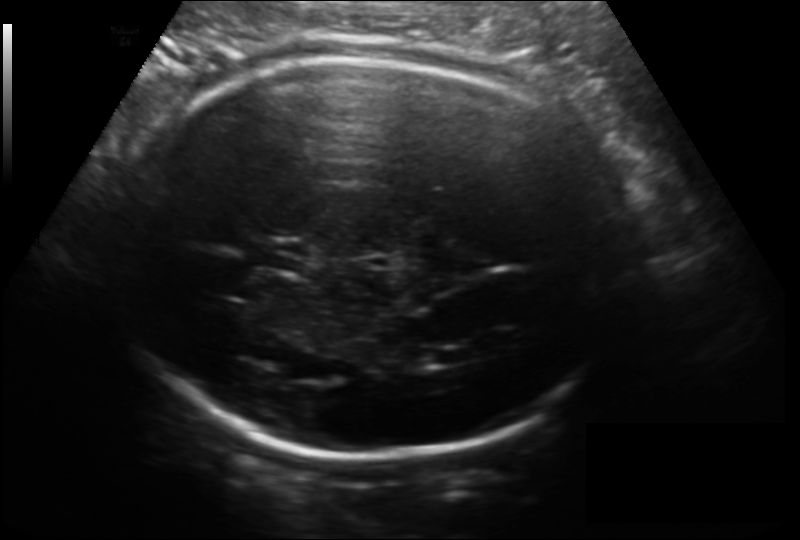
From this fetal ultrasound, estimate the head circumference (image width 133.1 mm).

Head circumference: 243.1 mm.